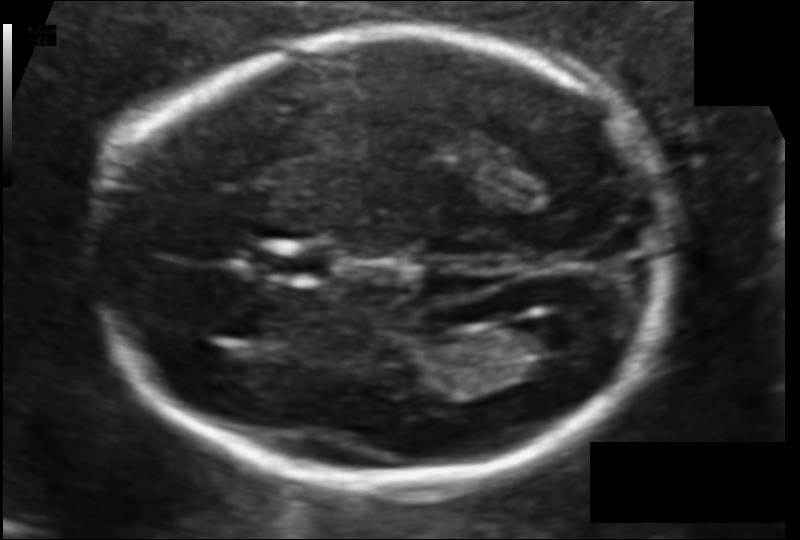
Fetal head ultrasound. Image width: 85.0 mm. Locate the fetal head.

Head: [98,32,670,485]